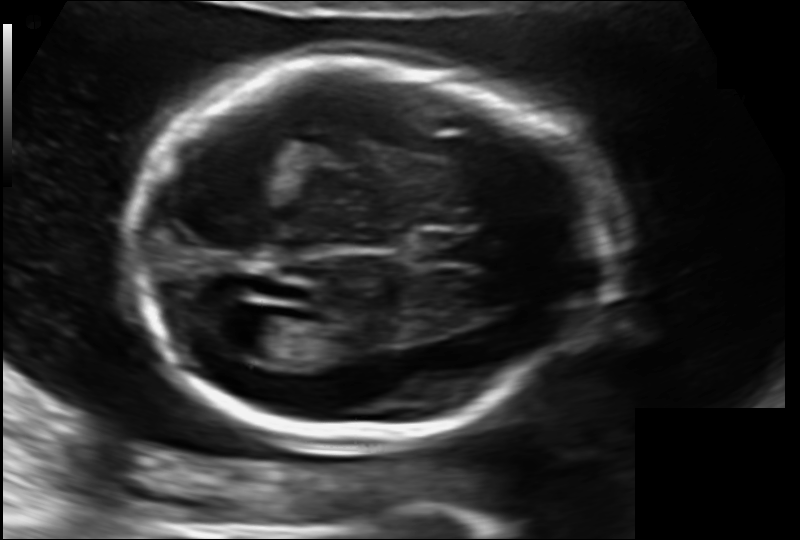
Fetal head ultrasound. Image width: 103.9 mm. Give [x1,y1,x2,y2] bounding boxes for each visible structure among: fetal head, CSP, LV.

Head: [131,60,602,440]
CSP: [416,233,485,264]
Lateral ventricle: [230,310,310,366]